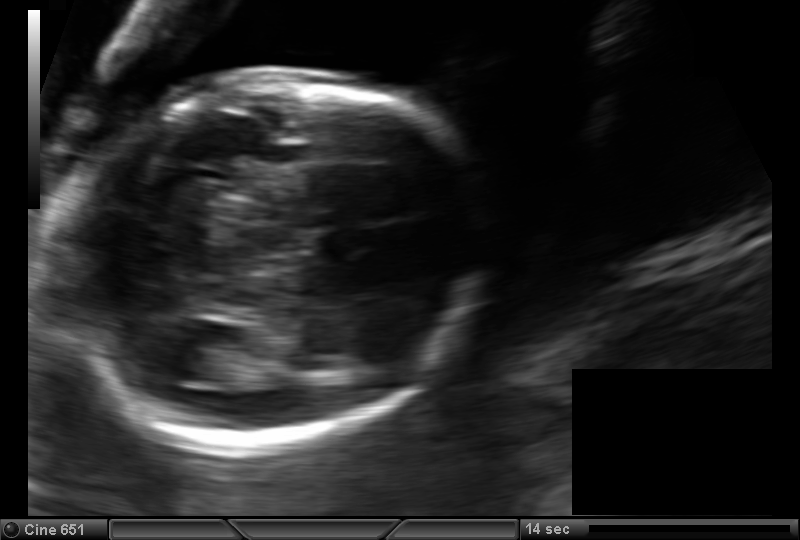
From this fetal ultrasound, estimate the head circumference (image width 106.1 mm).

Head circumference: 166.7 mm.